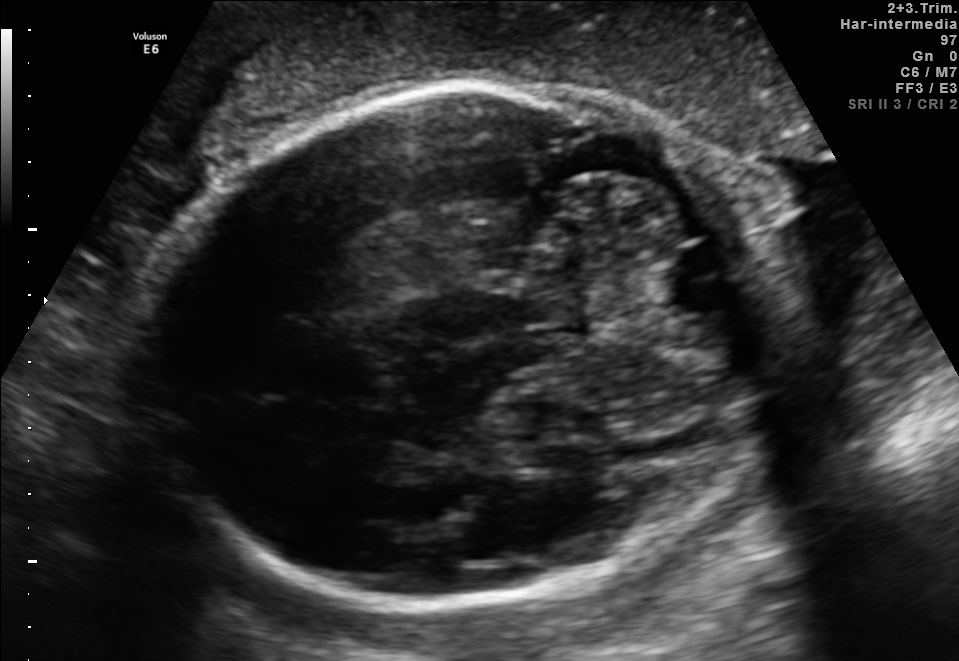
Fetal brain, trans-cerebellum plane. Locate the fetal head.

Head: [153,83,790,602]